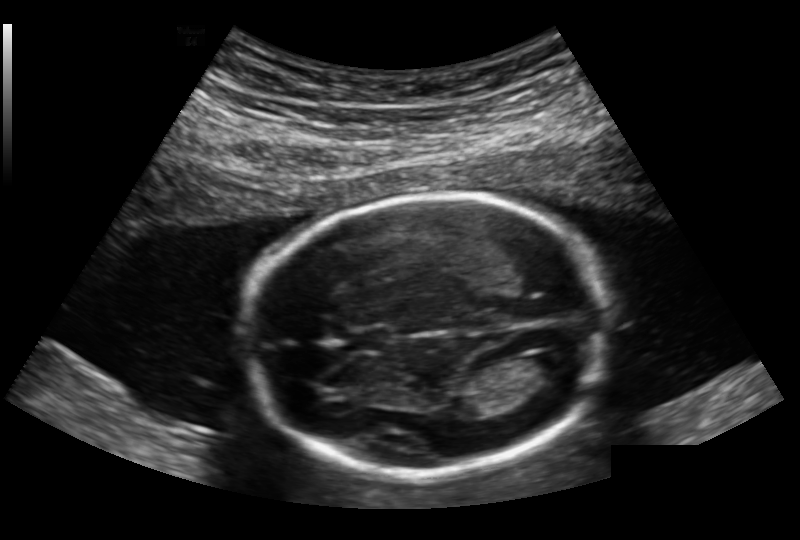
Fetal head ultrasound. Image width: 134.4 mm. Locate the fetal head and, if visible, the cavum septum pellucidum (CSP) and lateral ventricle (LV). Give bounding boxes as [x1,y1,x2,y2].

Head: [246,195,606,474]
CSP: [349,326,394,354]
Lateral ventricle: [521,346,578,387]